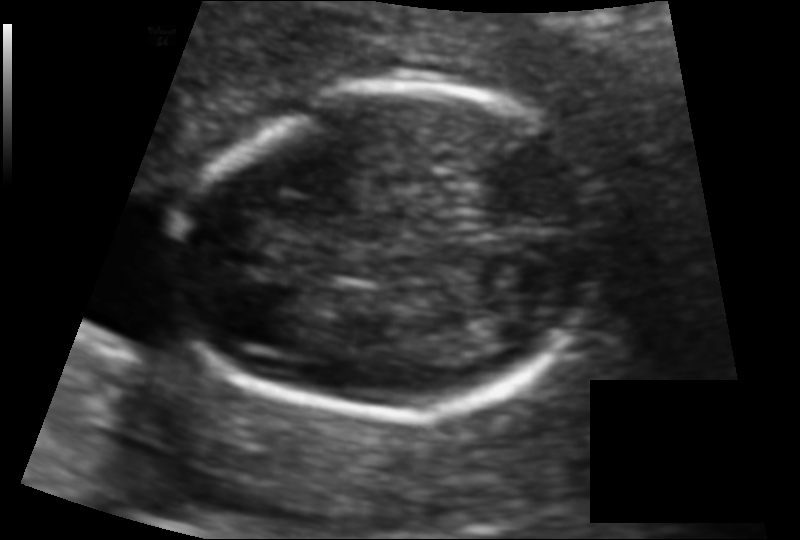
Fetal head ultrasound. Image width: 76.2 mm. Where is the fetal head?

Head bounding box: [176,86,602,415]